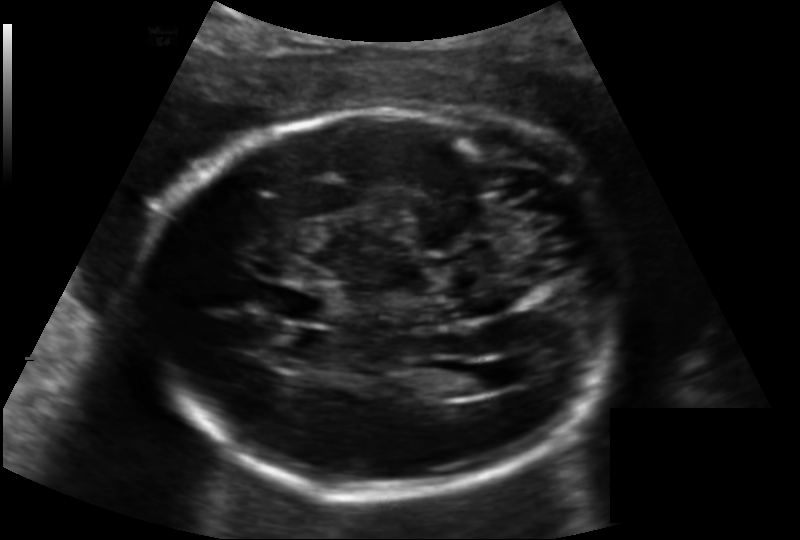
Fetal head ultrasound. Image width: 126.5 mm. Locate the fetal head.

Head: [143,109,624,493]